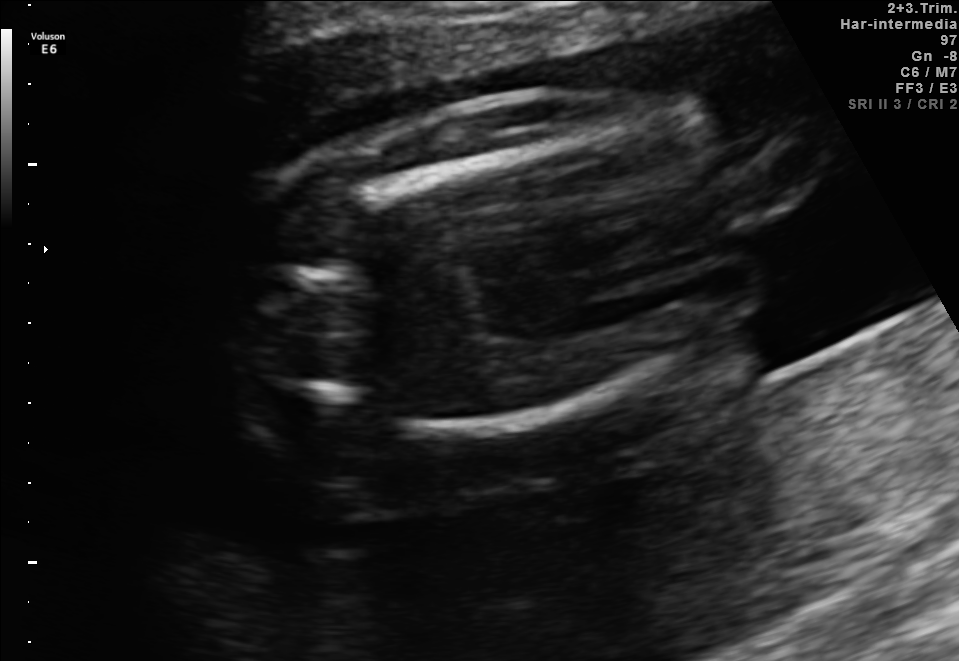
Identify the standard plane in this ultrasound image: fetal abdomen, fetal brain, fetal femur, fetal thorax, maternal cervix, or other. If it's fetal brain and one of the three standard brain planes (trans-thalamic, trans-cerebellum, trans-ventricular), name which.

Fetal femur